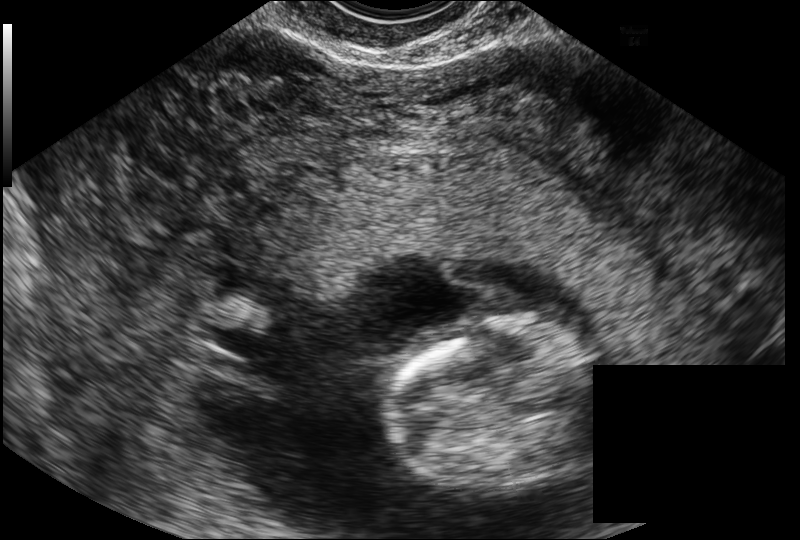
From this fetal ultrasound, estimate the head circumference (image width 90.9 mm).

Head circumference: 69.5 mm.